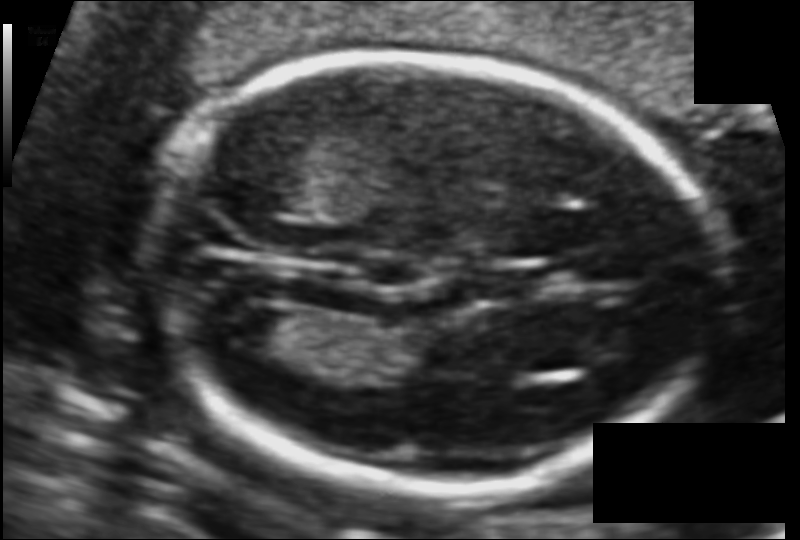
Fetal head ultrasound. Image width: 75.8 mm. Where is the fetal head?

Head bounding box: [150,52,715,488]